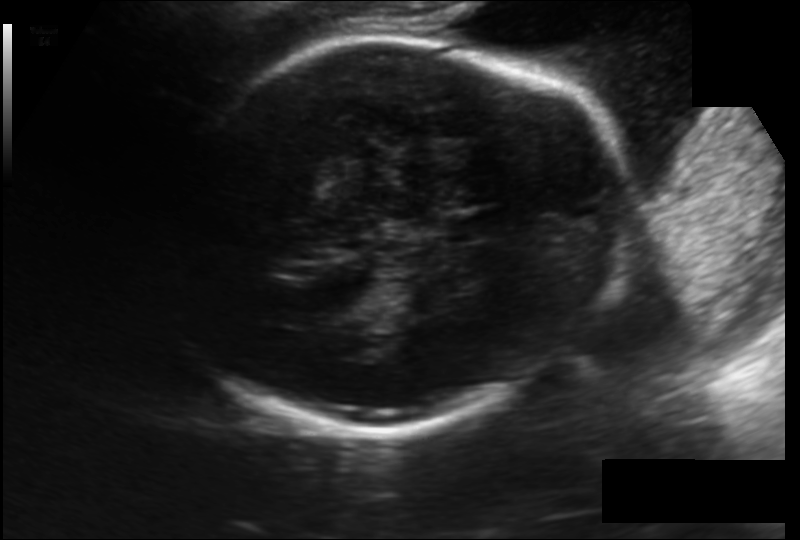
Fetal head ultrasound. Image width: 139.5 mm. Locate the fetal head and, if visible, the cavum septum pellucidum (CSP) and lateral ventricle (LV). Give bounding boxes as [x1,y1,x2,y2].

Head: [162,34,631,429]